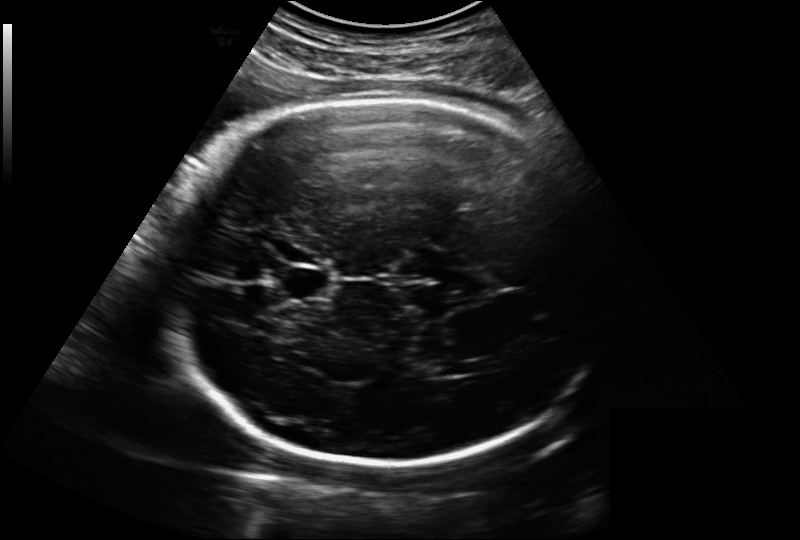
In this fetal head ultrasound, give the bounding box of the cavum septum pellucidum. Image width: 176.5 mm.

[277,263,335,303]